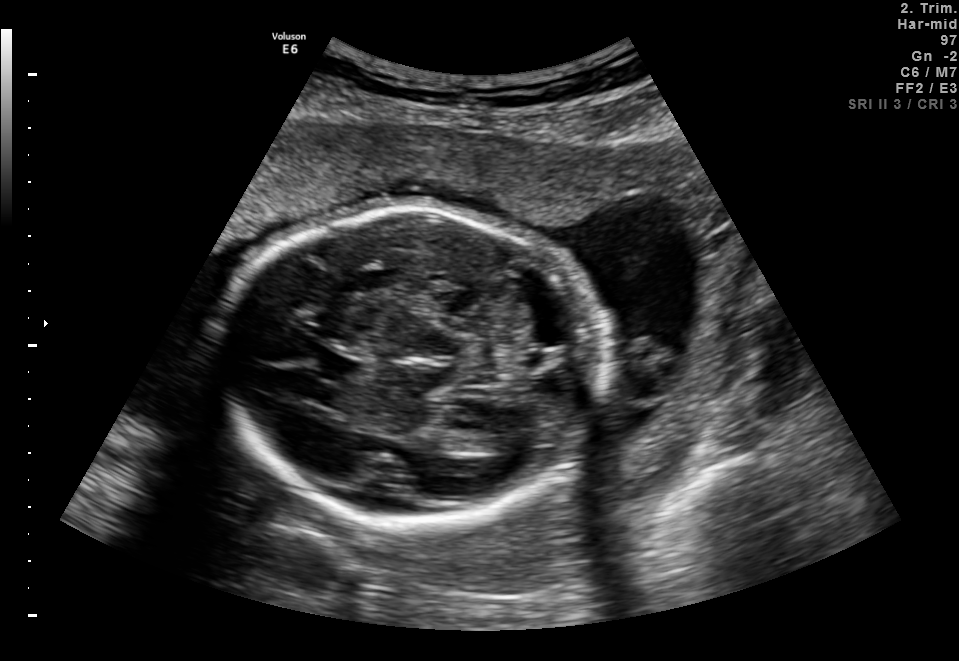
Fetal brain, trans-thalamic plane. Where is the fetal head?

Head bounding box: [223,208,600,523]